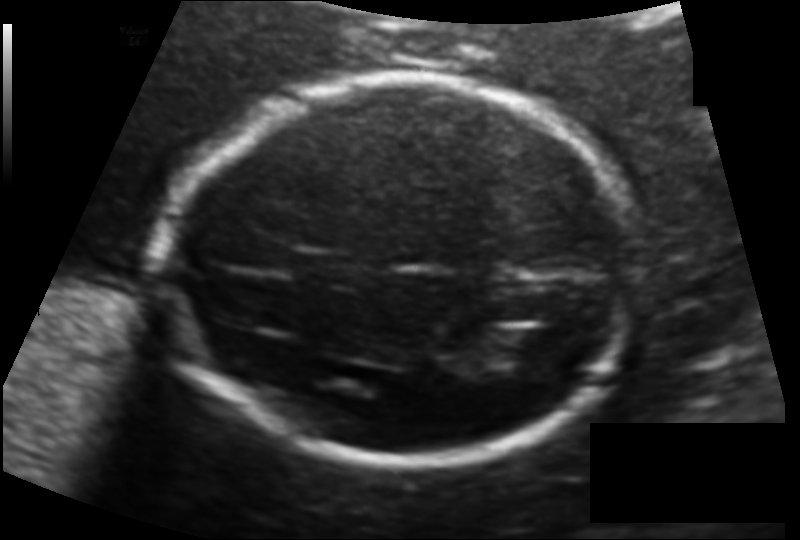
Fetal head ultrasound. Image width: 98.0 mm. Give [x1,y1,x2,y2] bounding boxes for each visible structure among: fetal head, CSP, LV.

Head: [164,75,644,465]
CSP: [293,245,365,290]
Lateral ventricle: [502,330,556,362]